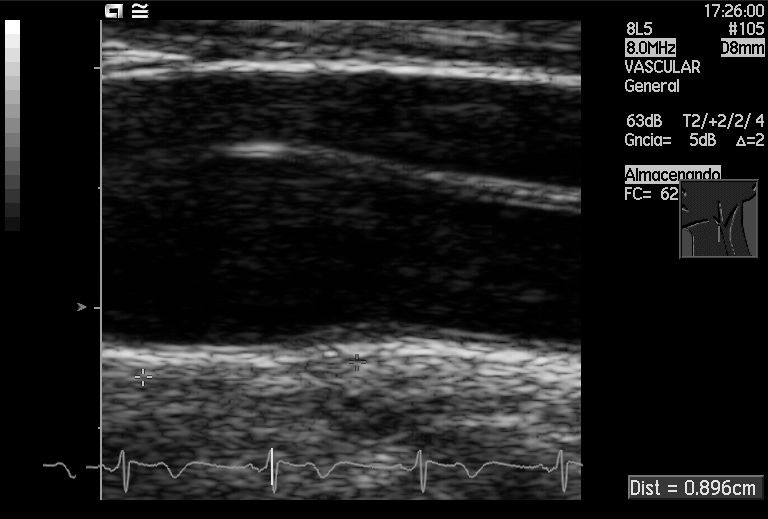
Which standard ultrasound plane is shown: fetal abdomen, fetal brain, fetal femur, fetal thorax, maternal cervix, or other? If it's fetal brain and one of the three standard brain planes (trans-thalamic, trans-cerebellum, trans-ventricular), name which.

Other